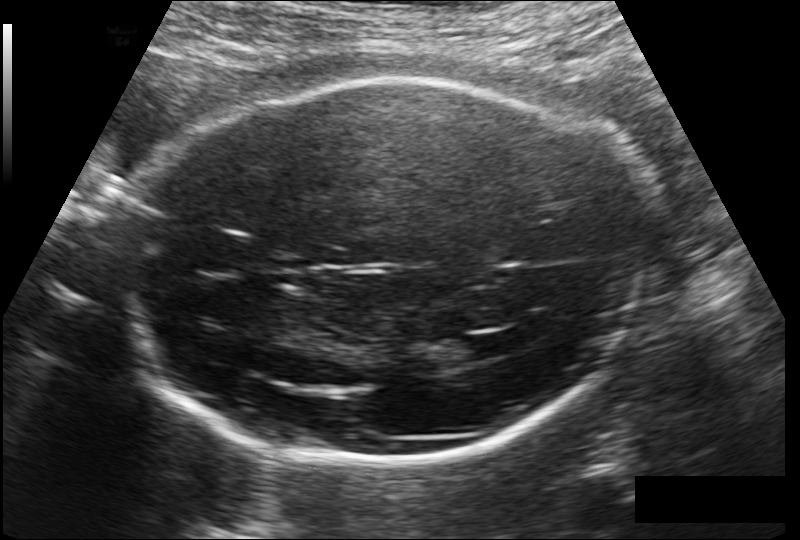
Estimate the fetal head circumference from this 2D ultrasound. Image width: 142.1 mm.

Head circumference: 262.3 mm.